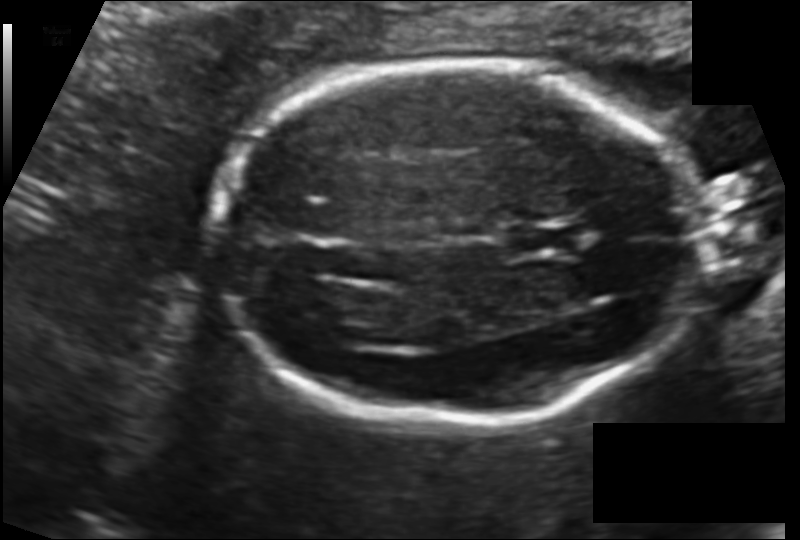
Fetal head ultrasound. Image width: 98.3 mm. Where is the fetal head?

Head bounding box: [212,65,707,428]